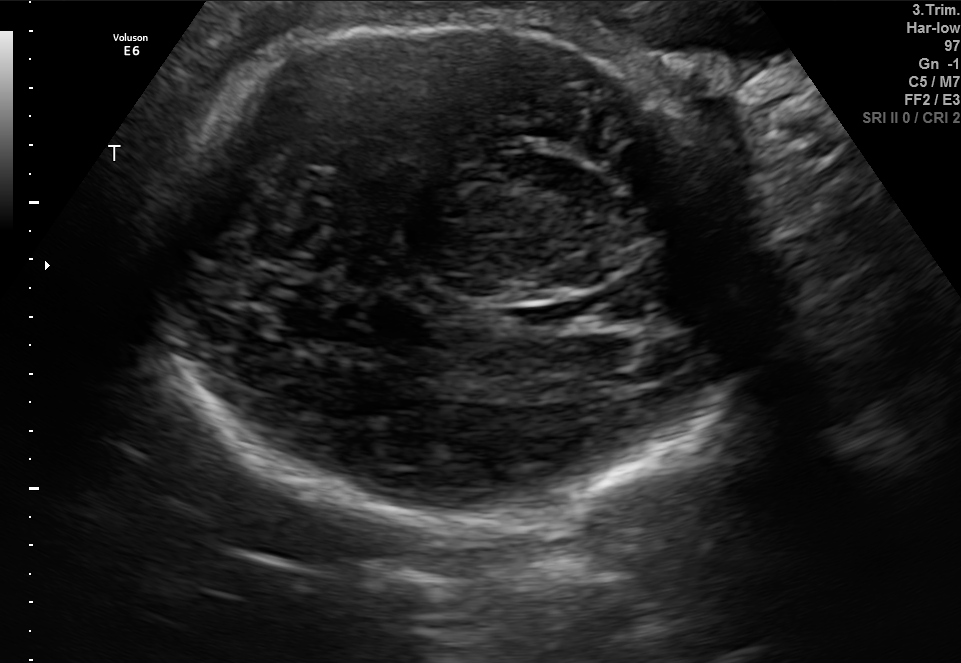
In this fetal brain, trans-thalamic plane, give bounding boxes for the head outline, cavum septum pellucidum (CSP), and lateral ventricle (LV), where visible.

Head: [160,16,751,531]